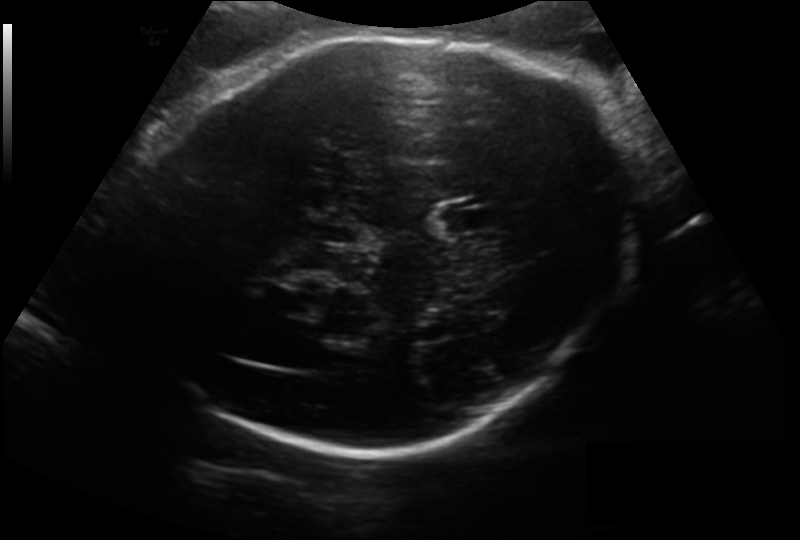
Fetal head ultrasound. Image width: 160.1 mm. Where is the fetal head?

Head bounding box: [138,35,626,448]